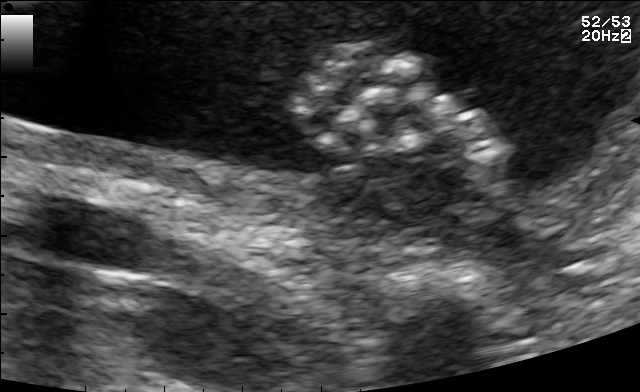
Which standard ultrasound plane is shown: fetal abdomen, fetal brain, fetal femur, fetal thorax, maternal cervix, or other? If it's fetal brain and one of the three standard brain planes (trans-thalamic, trans-cerebellum, trans-ventricular), name which.

Other